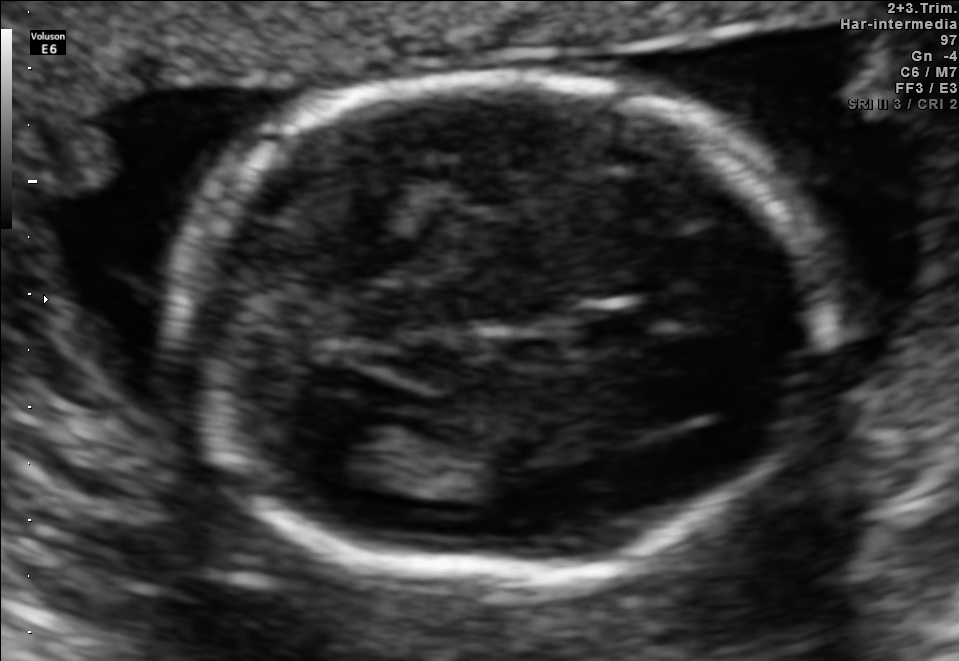
In this fetal brain, trans-thalamic plane, give the bounding box of the cavum septum pellucidum.

[573,303,662,355]